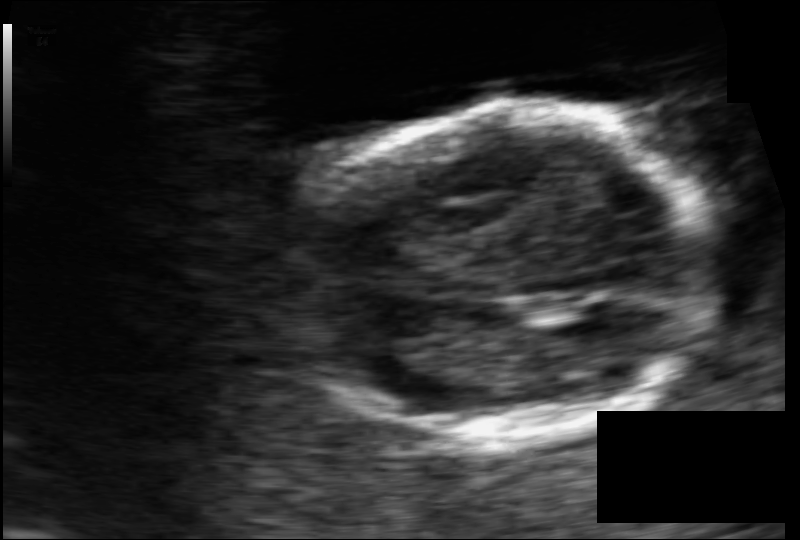
Measure the fetal head circumference shown in this ultrasound image. Image width: 67.0 mm.

Head circumference: 103.9 mm.